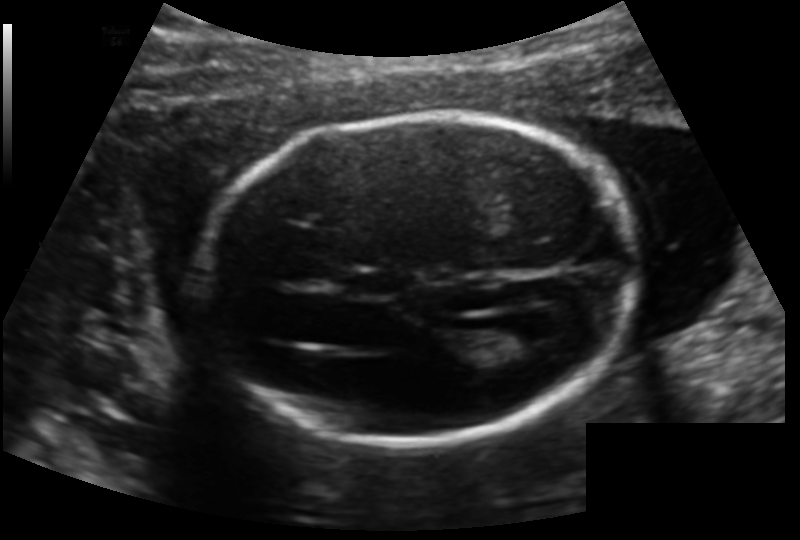
Fetal head ultrasound. Image width: 112.1 mm. Where is the cavum septum pellucidum?

CSP bounding box: [348,270,401,297]